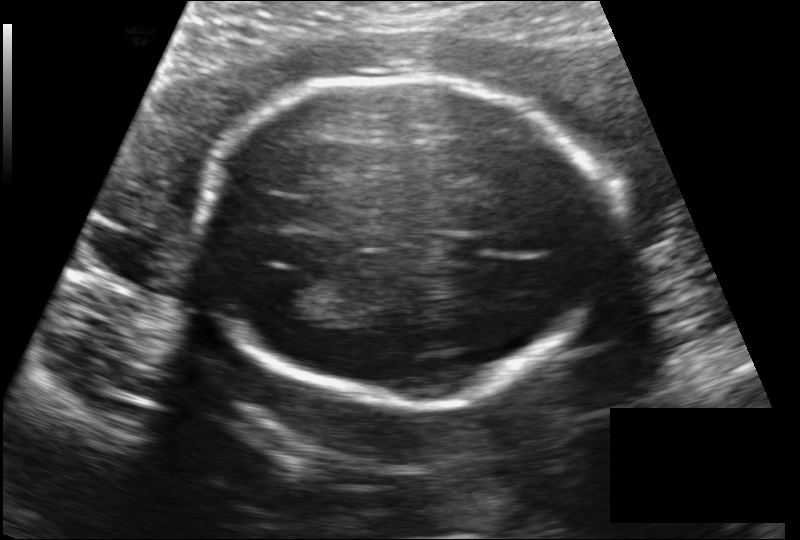
Estimate the fetal head circumference from this 2D ultrasound.

Head circumference: 180.3 mm (image width 119.2 mm).